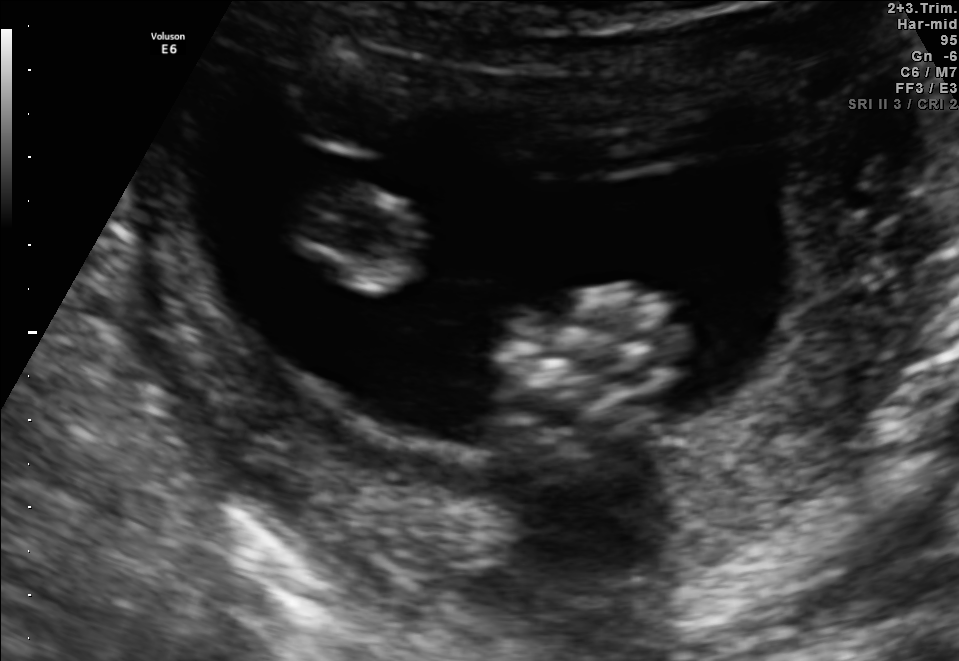
Which standard ultrasound plane is shown: fetal abdomen, fetal brain, fetal femur, fetal thorax, maternal cervix, or other? If it's fetal brain and one of the three standard brain planes (trans-thalamic, trans-cerebellum, trans-ventricular), name which.

Other